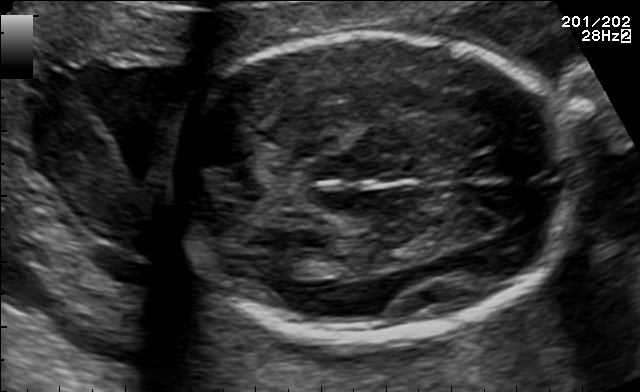
Fetal brain, trans-thalamic plane. Locate the fetal head and, if visible, the cavum septum pellucidum (CSP) and lateral ventricle (LV). Give bounding boxes as [x1,y1,x2,y2].

Head: [163,34,575,338]
Lateral ventricle: [271,249,325,278]